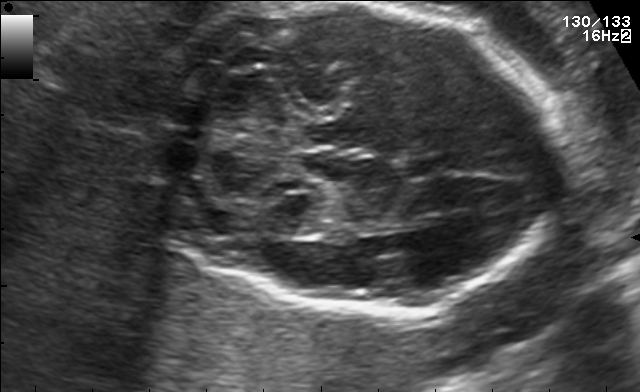
Fetal brain, trans-cerebellum plane. Locate the fetal head.

Head: [150,4,561,315]